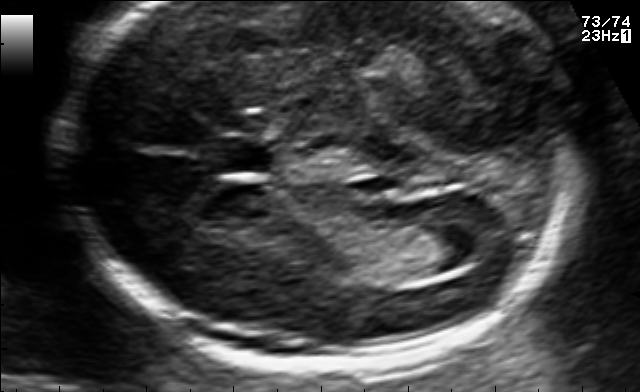
Fetal brain, trans-ventricular plane. Give [x1,y1,x2,y2] bounding boxes for each visible structure among: CSP, LV.

CSP: [201,138,287,172]
Lateral ventricle: [423,206,514,273]